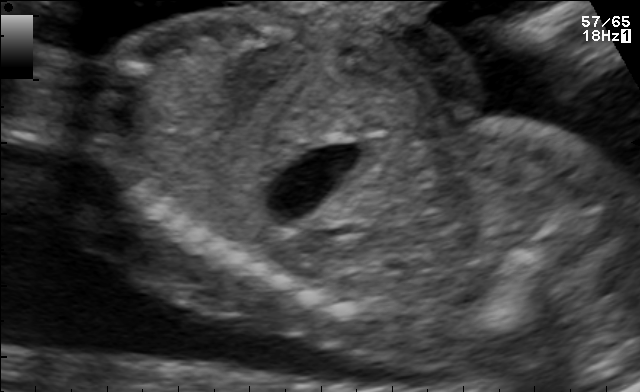
Classify this ultrasound image as one of these — fetal abdomen, fetal brain, fetal femur, fetal thorax, maternal cervix, or other. If it's fetal brain and one of the three standard brain planes (trans-thalamic, trans-cerebellum, trans-ventricular), name which.

Other